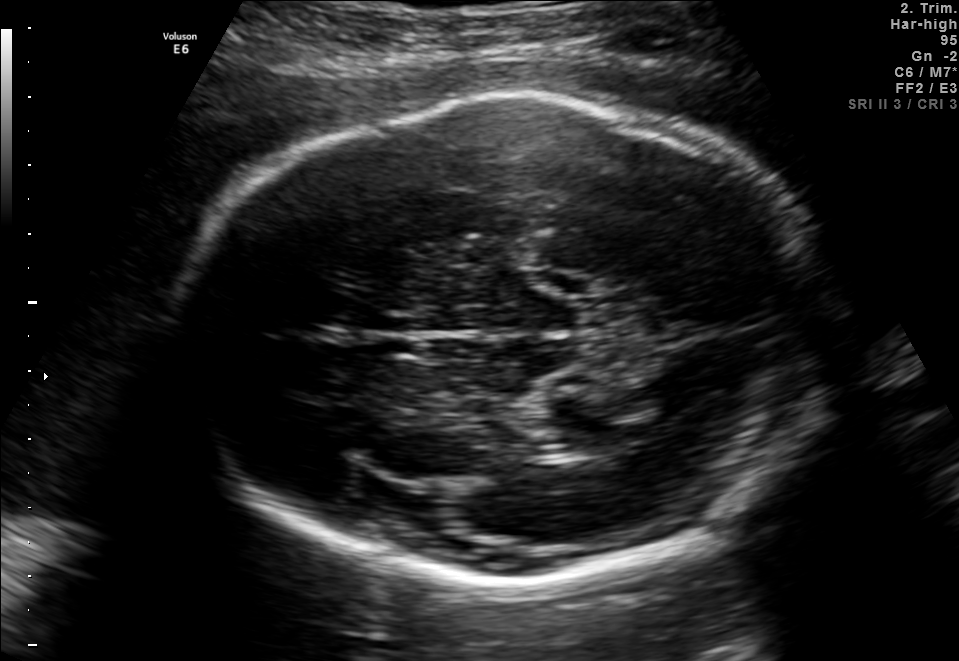
Fetal brain, trans-thalamic plane. Give [x1,y1,x2,y2] bounding boxes for each visible structure among: fetal head, CSP, LV.

Head: [173,99,832,590]